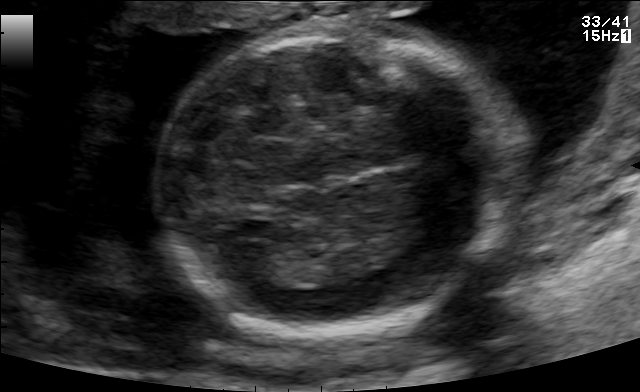
Fetal brain, trans-thalamic plane. Locate the fetal head.

Head: [163,27,503,337]